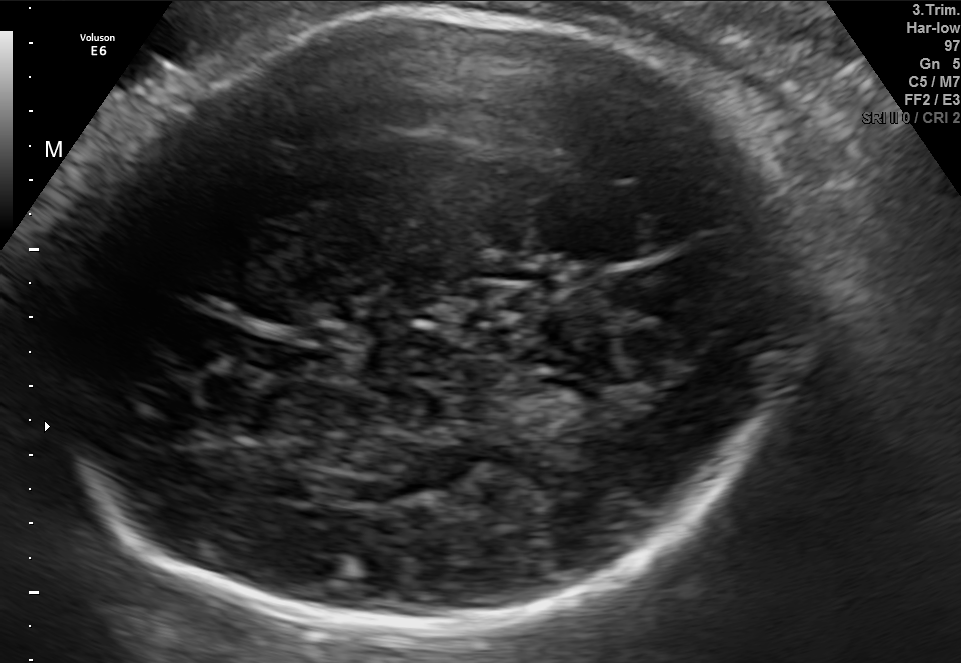
This is a 2D ultrasound frame. Does it show fetal abdomen, fetal brain, fetal femur, fetal thorax, maternal cervix, or other? If it's fetal brain and one of the three standard brain planes (trans-thalamic, trans-cerebellum, trans-ventricular), name which.

Fetal brain (trans-thalamic plane)